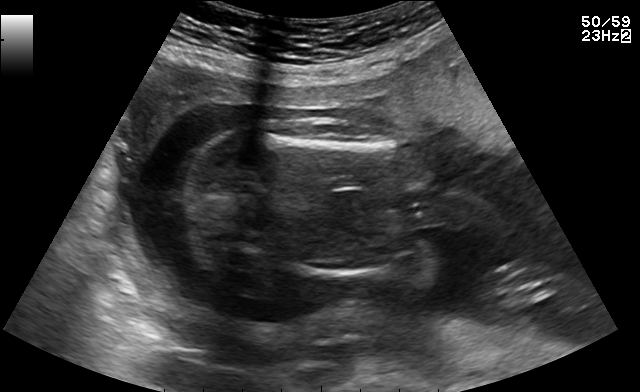
This is a 2D ultrasound frame. Does it show fetal abdomen, fetal brain, fetal femur, fetal thorax, maternal cervix, or other? If it's fetal brain and one of the three standard brain planes (trans-thalamic, trans-cerebellum, trans-ventricular), name which.

Fetal femur